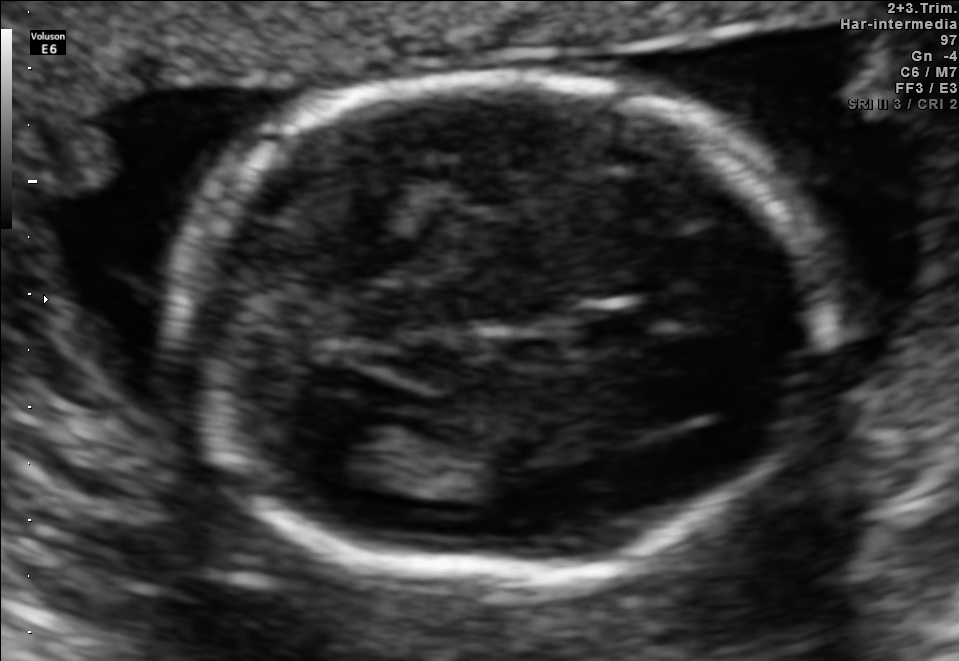
Fetal brain, trans-thalamic plane. Locate the cavum septum pellucidum.

CSP: [573,303,662,355]